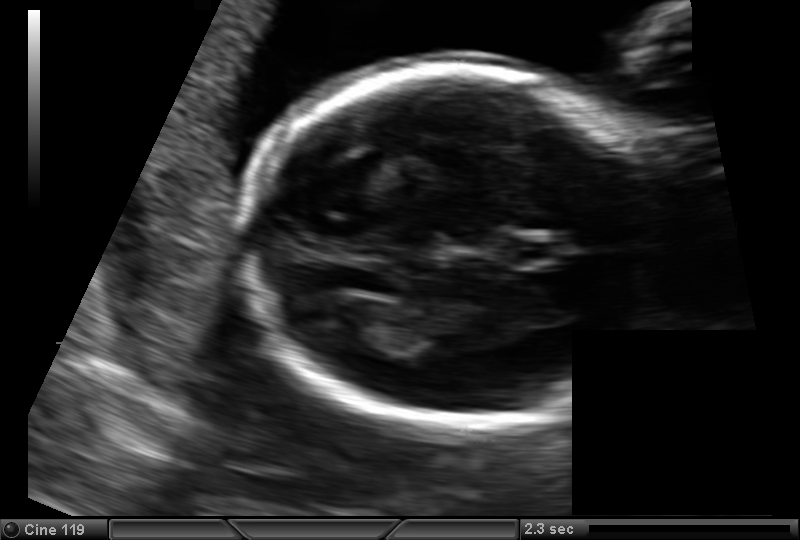
Fetal head ultrasound. Image width: 103.2 mm. Give [x1,y1,x2,y2] bounding boxes for each visible structure among: fetal head, CSP, LV.

Head: [246,65,664,424]
CSP: [507,234,562,269]
Lateral ventricle: [307,292,379,346]